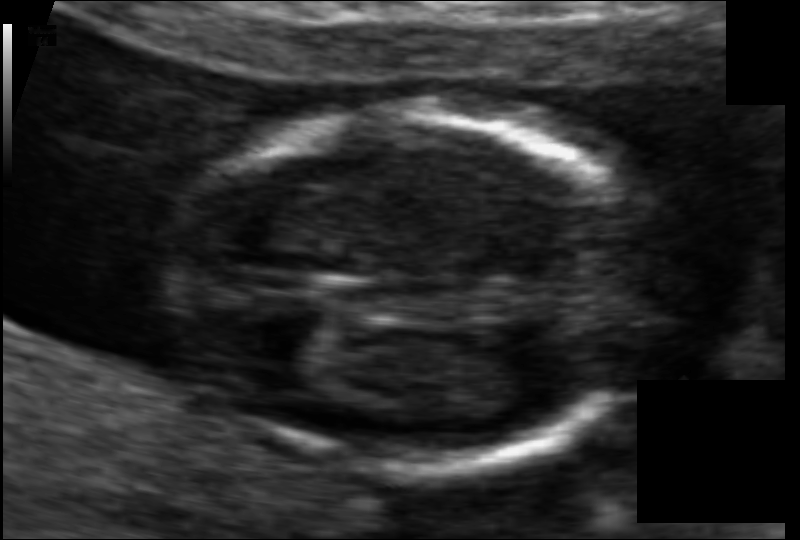
Fetal head ultrasound. Image width: 51.8 mm. Locate the fetal head and, if visible, the cavum septum pellucidum (CSP) and lateral ventricle (LV). Give bounding boxes as [x1,y1,x2,y2].

Head: [159,111,651,471]